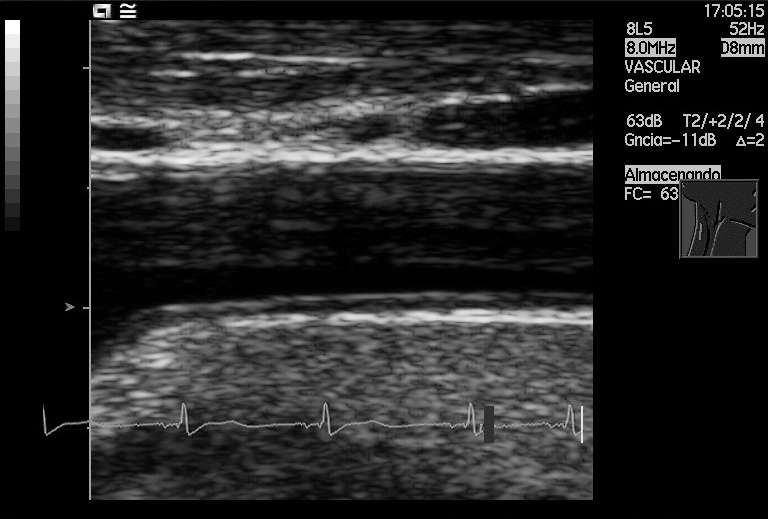
This is a 2D ultrasound frame. Does it show fetal abdomen, fetal brain, fetal femur, fetal thorax, maternal cervix, or other? If it's fetal brain and one of the three standard brain planes (trans-thalamic, trans-cerebellum, trans-ventricular), name which.

Other